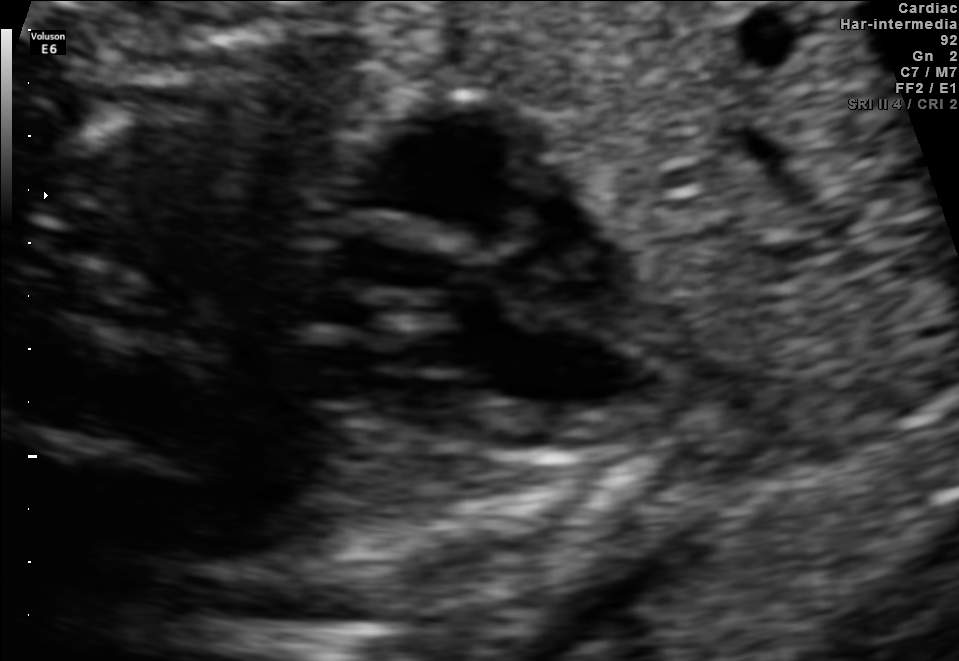
Identify the standard plane in this ultrasound image: fetal abdomen, fetal brain, fetal femur, fetal thorax, maternal cervix, or other. If it's fetal brain and one of the three standard brain planes (trans-thalamic, trans-cerebellum, trans-ventricular), name which.

Fetal thorax